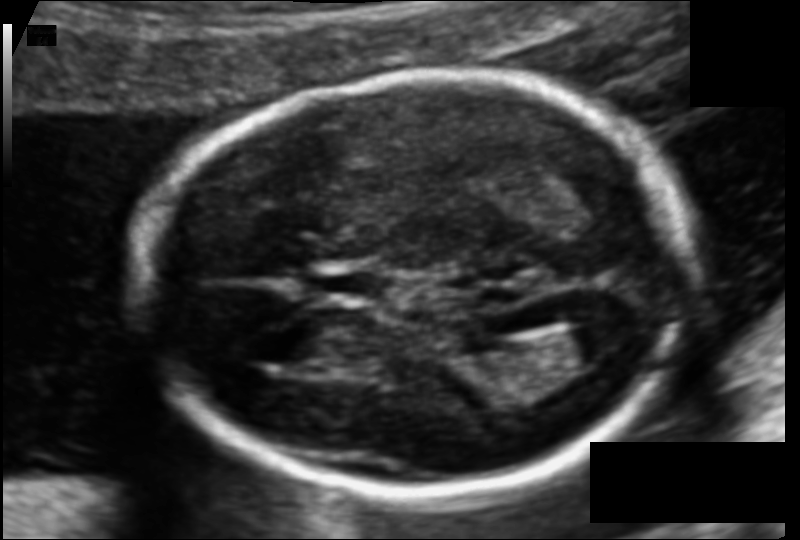
Fetal head ultrasound. Image width: 83.7 mm. Locate the lateral ventricle.

Lateral ventricle: [554,308,638,375]